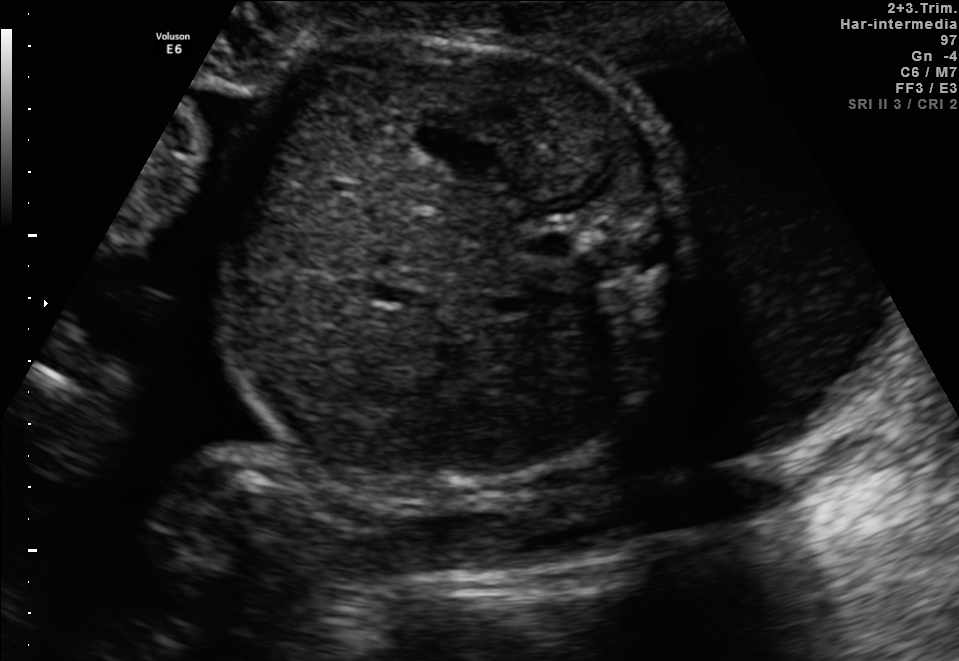
This is a 2D ultrasound frame. Does it show fetal abdomen, fetal brain, fetal femur, fetal thorax, maternal cervix, or other? If it's fetal brain and one of the three standard brain planes (trans-thalamic, trans-cerebellum, trans-ventricular), name which.

Fetal abdomen